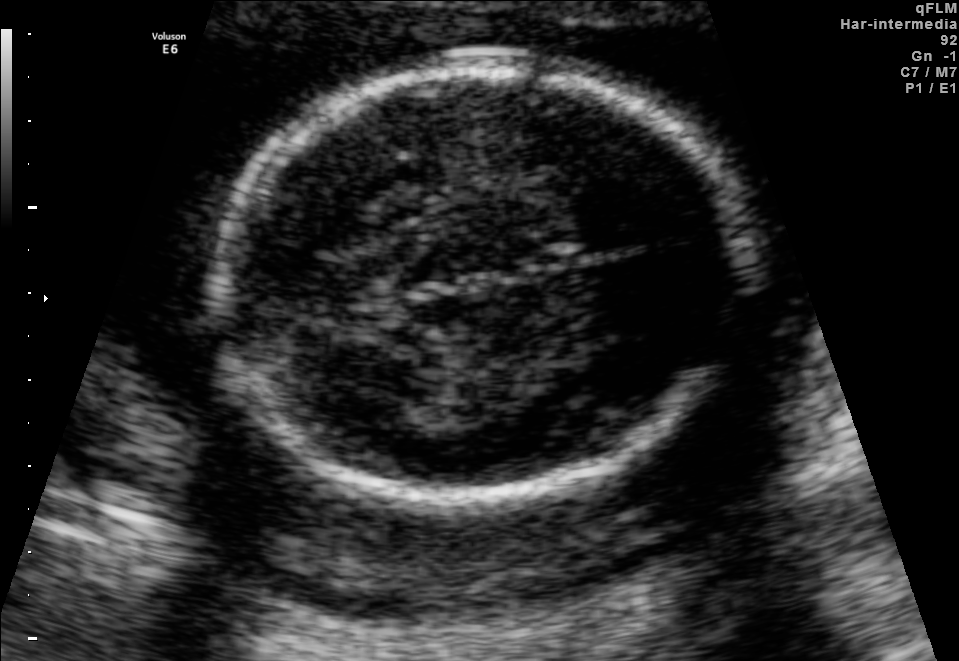
Fetal brain, trans-thalamic plane. Locate the fetal head and, if visible, the cavum septum pellucidum (CSP) and lateral ventricle (LV). Give bounding boxes as [x1,y1,x2,y2].

Head: [216,71,751,494]